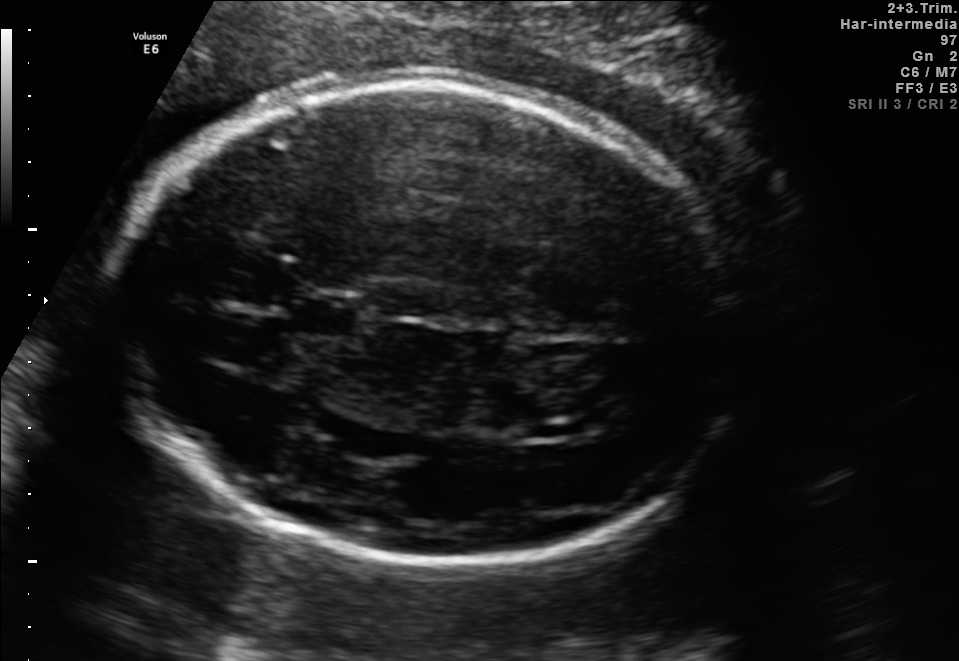
In this fetal brain, trans-ventricular plane, give the bounding box of the fetal head.

[100,68,763,577]